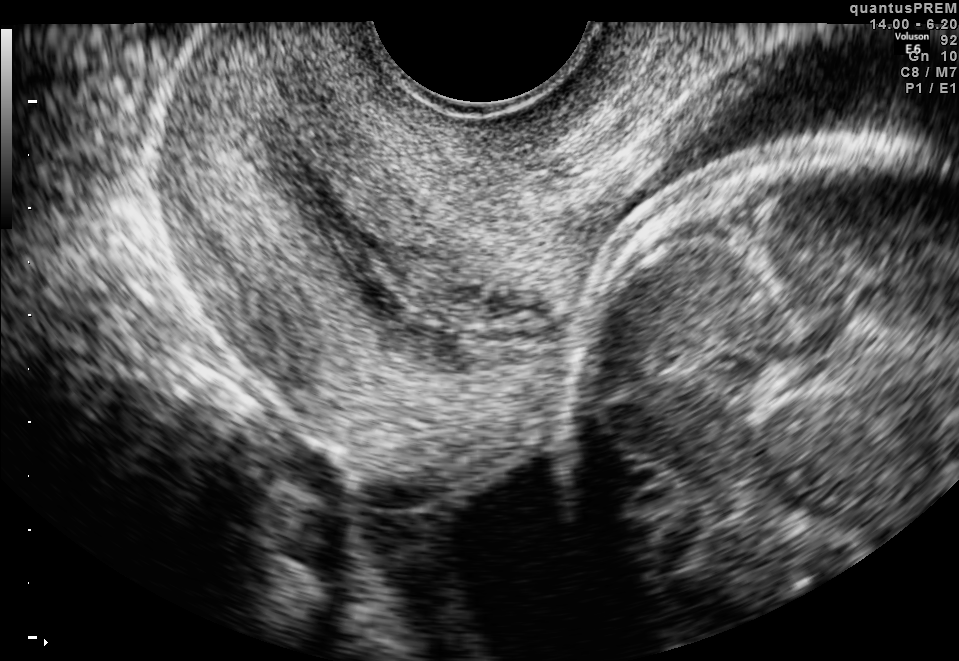
Classify this ultrasound image as one of these — fetal abdomen, fetal brain, fetal femur, fetal thorax, maternal cervix, or other. If it's fetal brain and one of the three standard brain planes (trans-thalamic, trans-cerebellum, trans-ventricular), name which.

Maternal cervix